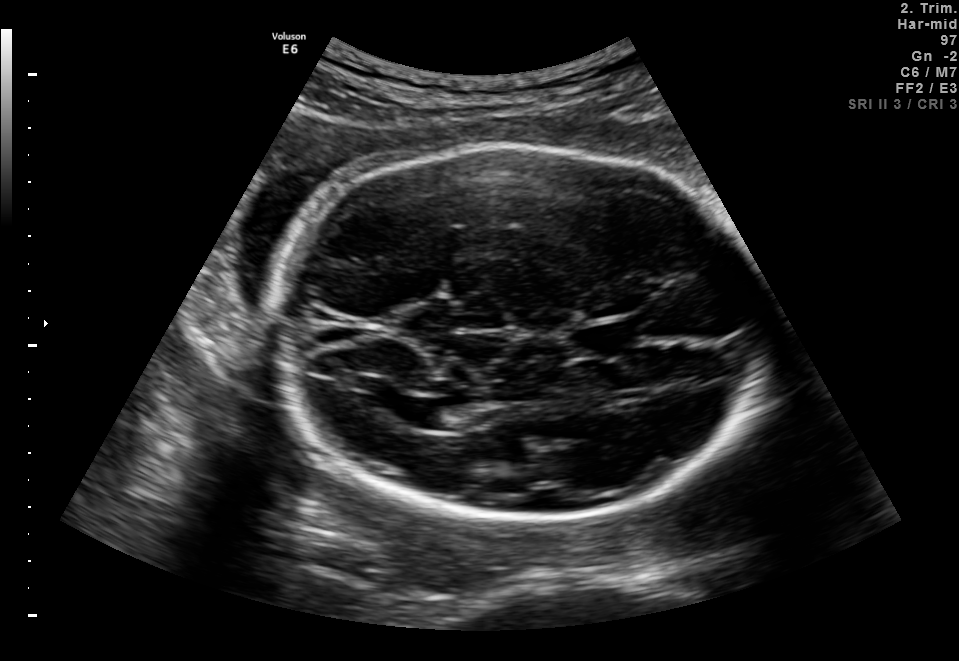
Classify this ultrasound image as one of these — fetal abdomen, fetal brain, fetal femur, fetal thorax, maternal cervix, or other. If it's fetal brain and one of the three standard brain planes (trans-thalamic, trans-cerebellum, trans-ventricular), name which.

Fetal brain (trans-ventricular plane)